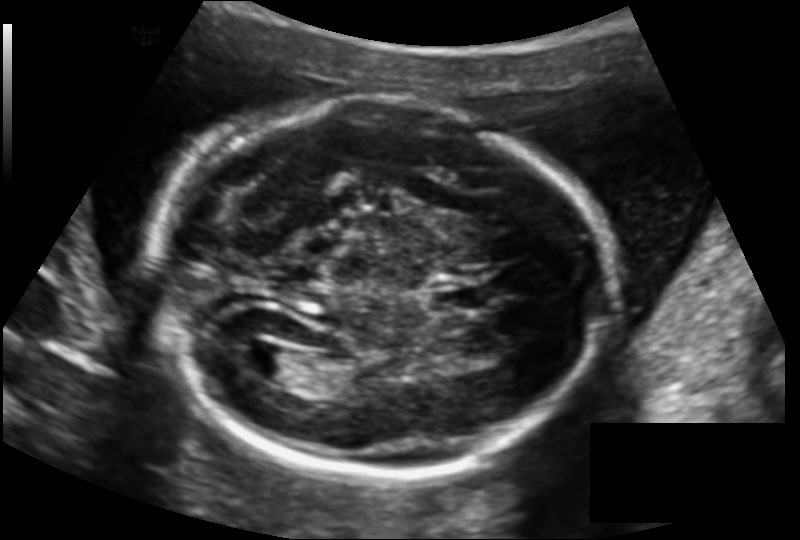
Estimate the fetal head circumference from this 2D ultrasound. Image width: 116.1 mm.

Head circumference: 197.7 mm.